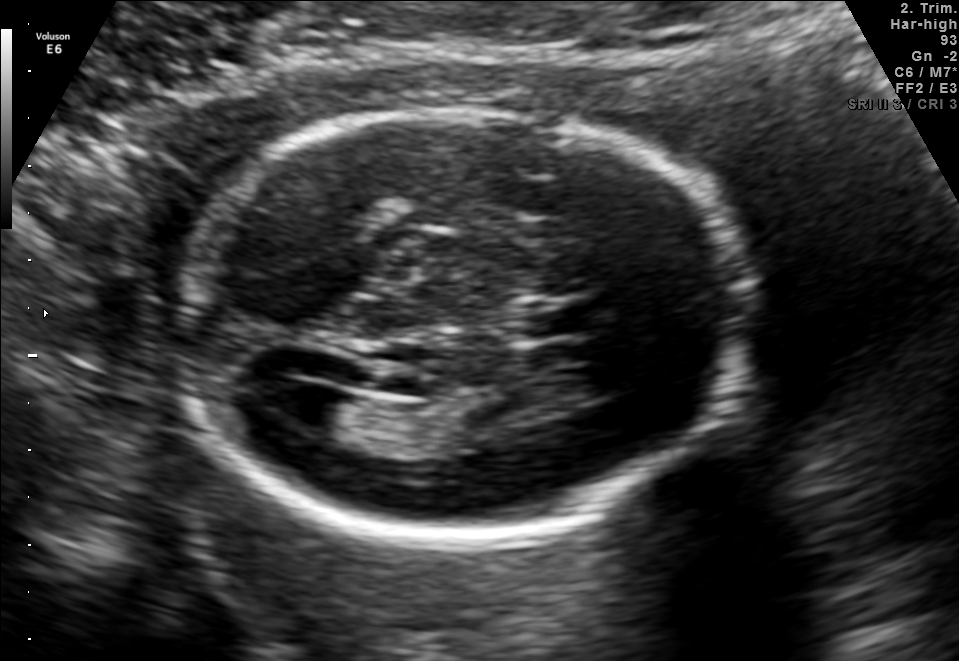
Fetal brain, trans-ventricular plane. Where is the fetal head?

Head bounding box: [167,95,762,556]